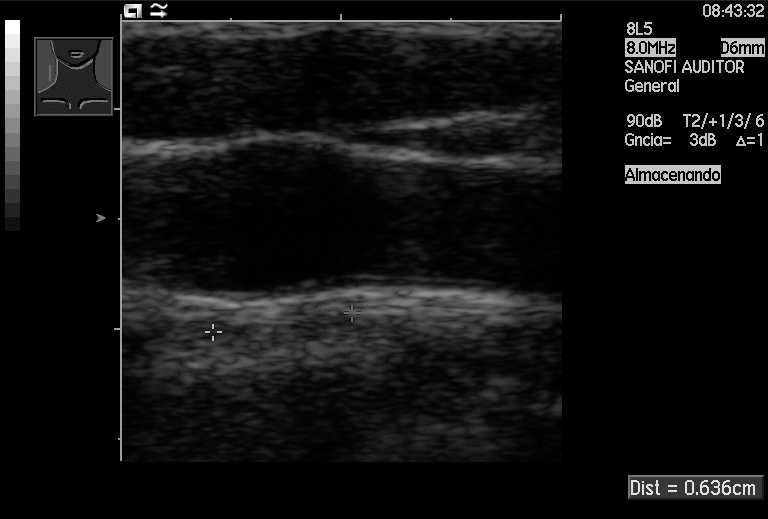
Which standard ultrasound plane is shown: fetal abdomen, fetal brain, fetal femur, fetal thorax, maternal cervix, or other? If it's fetal brain and one of the three standard brain planes (trans-thalamic, trans-cerebellum, trans-ventricular), name which.

Other